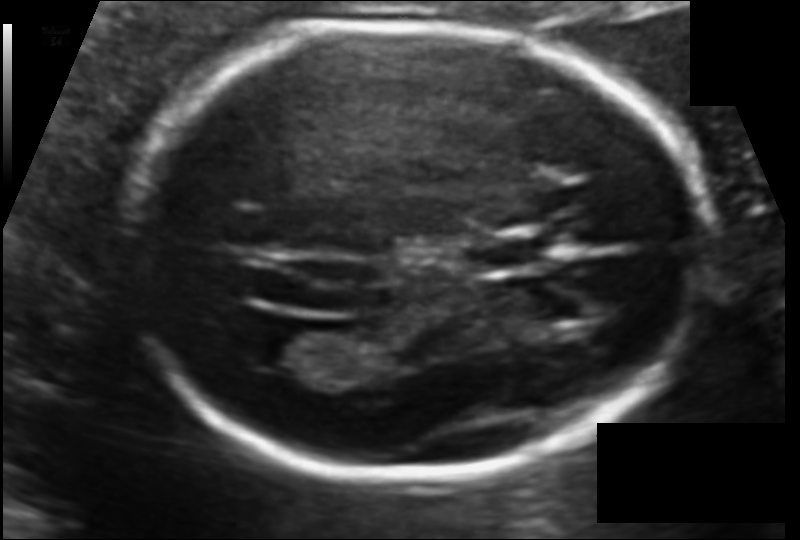
Fetal head ultrasound. Image width: 85.6 mm. Where is the lateral ventricle?

Lateral ventricle bounding box: [249,328,325,371]